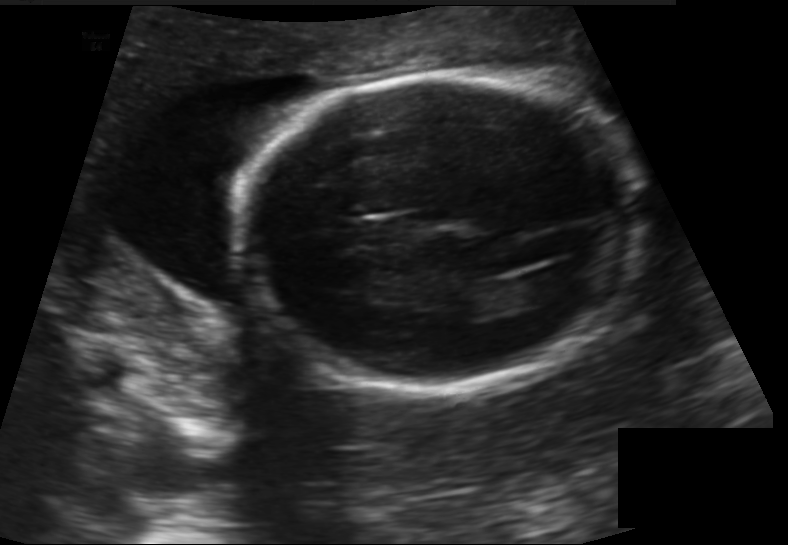
Fetal head ultrasound. Image width: 122.2 mm. Locate the lateral ventricle.

Lateral ventricle: [517,259,589,308]